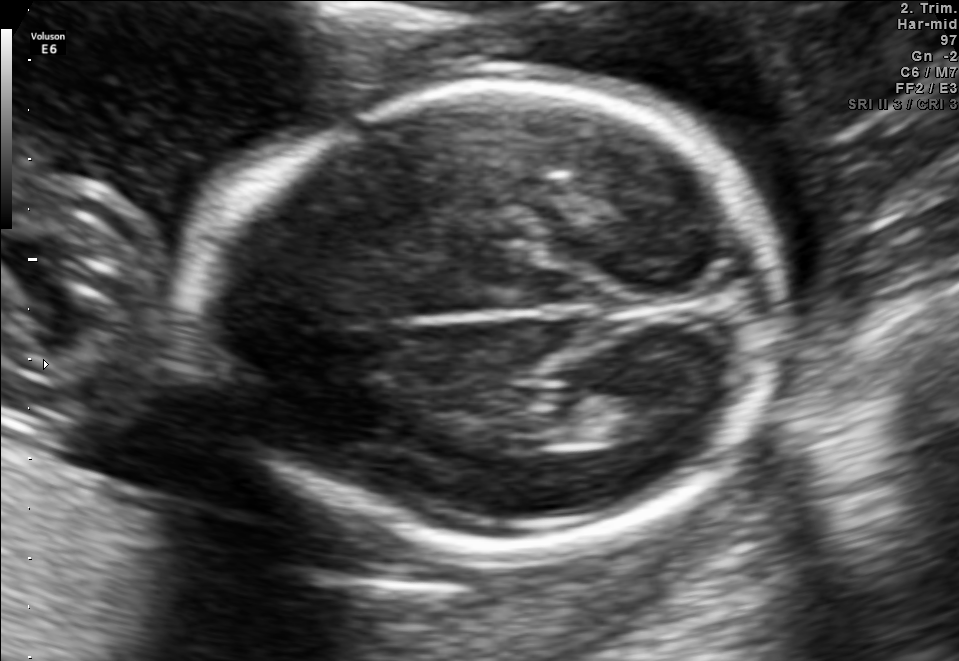
In this fetal brain, trans-thalamic plane, give the bounding box of the fetal head.

[180,80,789,553]